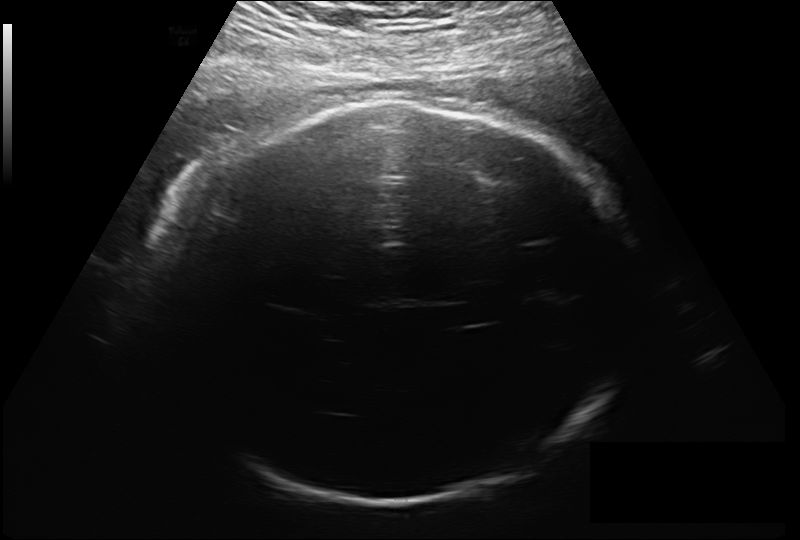
What is the fetal head circumference? Image width is 170.5 mm.

306.0 mm